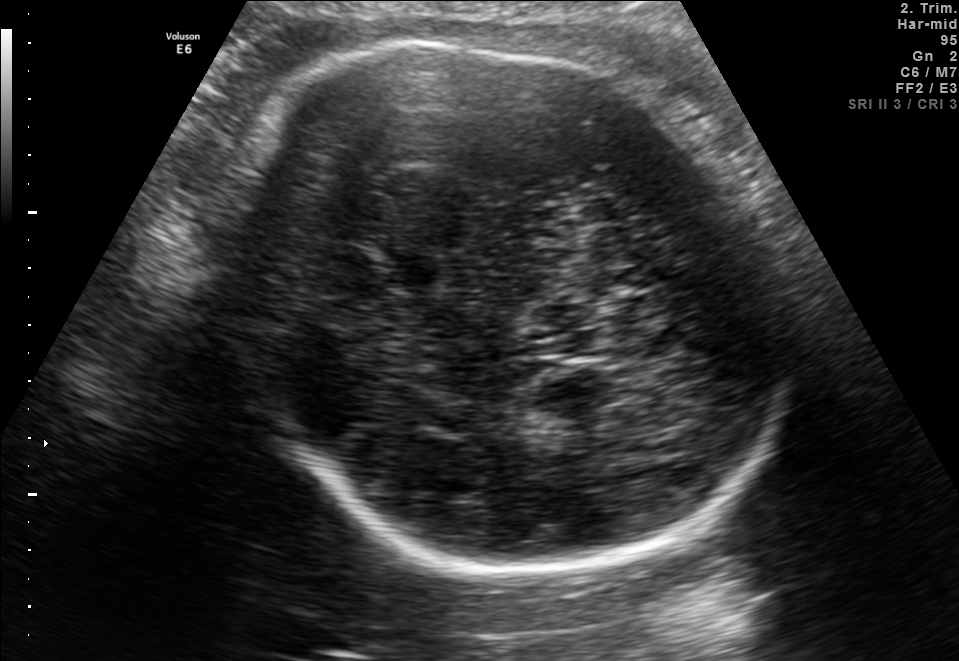
This is a 2D ultrasound frame. Does it show fetal abdomen, fetal brain, fetal femur, fetal thorax, maternal cervix, or other? If it's fetal brain and one of the three standard brain planes (trans-thalamic, trans-cerebellum, trans-ventricular), name which.

Fetal brain (trans-thalamic plane)